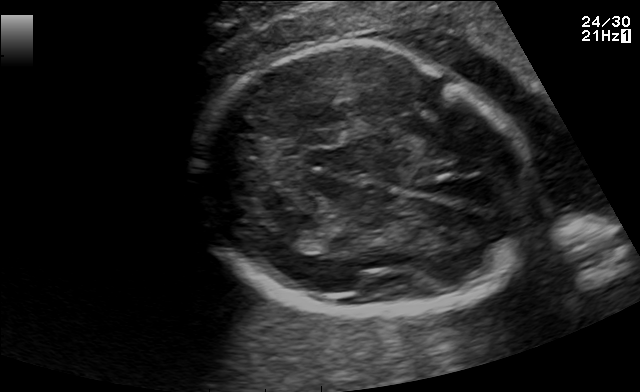
In this fetal brain, trans-thalamic plane, give the bounding box of the fetal head.

[196,44,535,320]